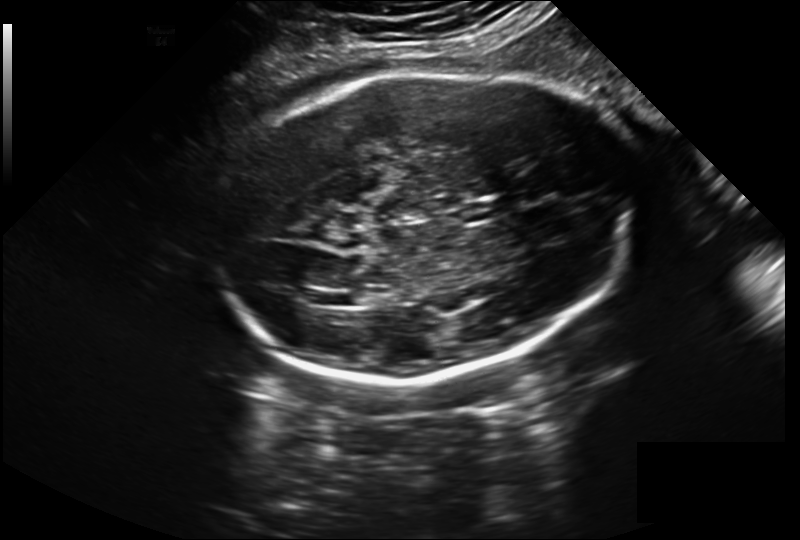
Fetal head ultrasound. Image width: 194.5 mm. Locate the fetal head.

Head: [210,69,633,380]